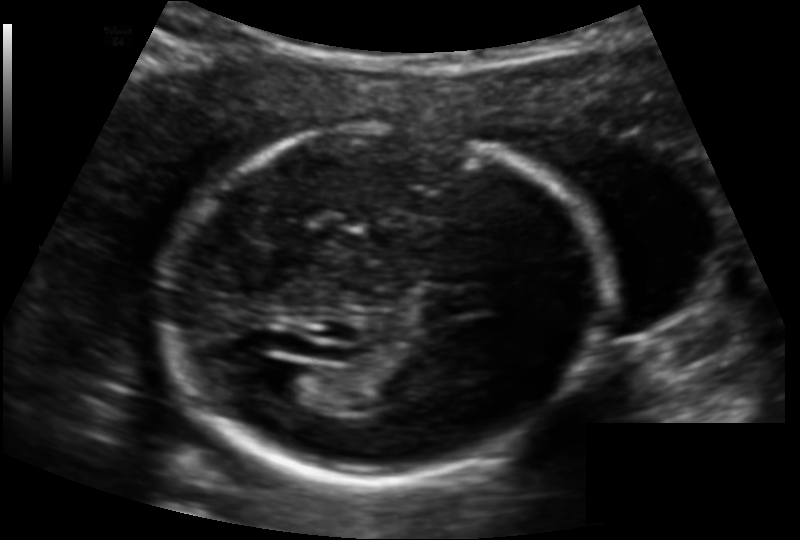
Fetal head ultrasound. Image width: 105.9 mm. Locate the fetal head and, if visible, the cavum septum pellucidum (CSP) and lateral ventricle (LV). Give bounding boxes as [x1,y1,x2,y2].

Head: [154,127,607,480]
Lateral ventricle: [266,358,330,411]